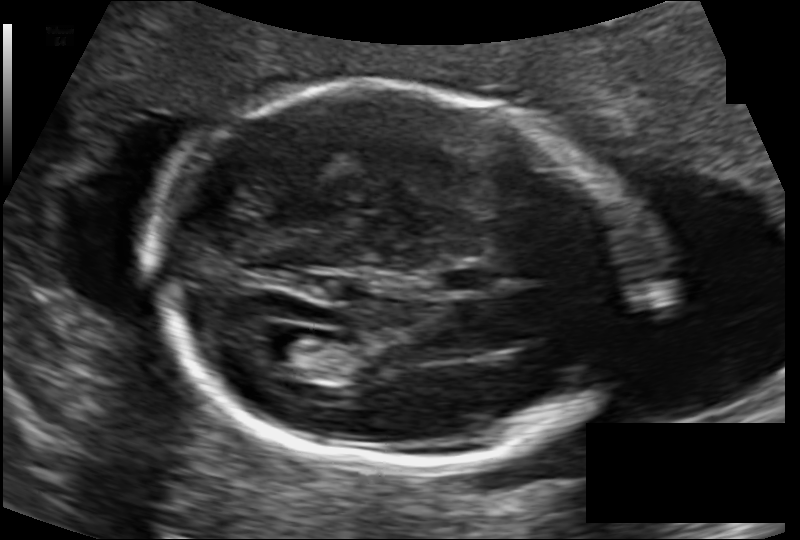
In this fetal head ultrasound, give bounding boxes for the head outline, cavum septum pellucidum (CSP), and lateral ventricle (LV), where visible. Image width: 95.8 mm.

Head: [147,89,647,467]
CSP: [442,267,494,292]
Lateral ventricle: [253,326,327,380]